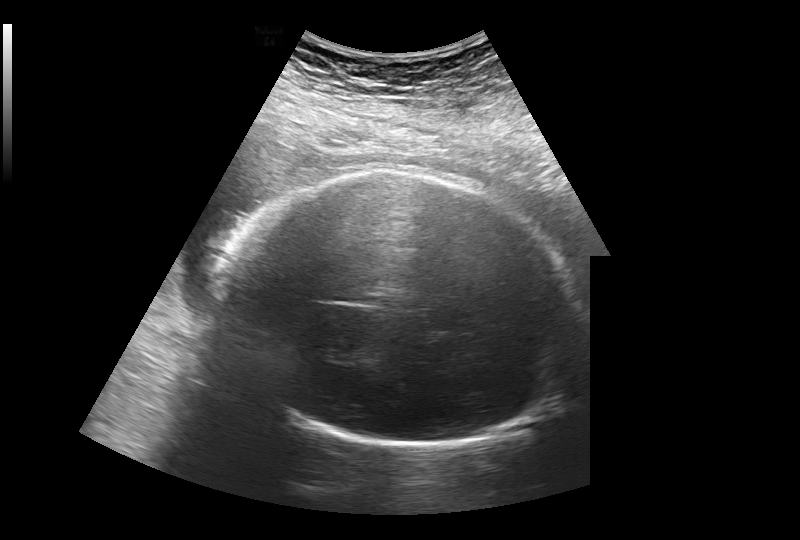
From this fetal ultrasound, estimate the head circumference (image width 246.2 mm).

Head circumference: 314.3 mm.